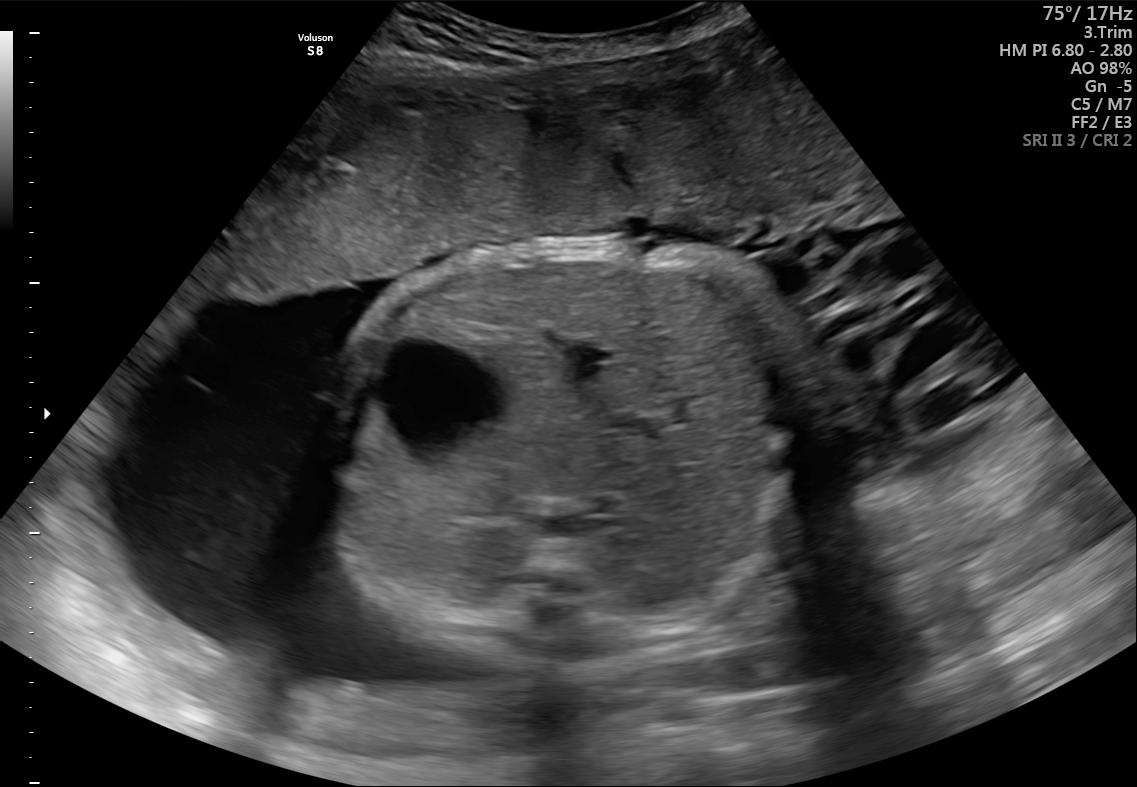
Identify the standard plane in this ultrasound image: fetal abdomen, fetal brain, fetal femur, fetal thorax, maternal cervix, or other. If it's fetal brain and one of the three standard brain planes (trans-thalamic, trans-cerebellum, trans-ventricular), name which.

Fetal abdomen